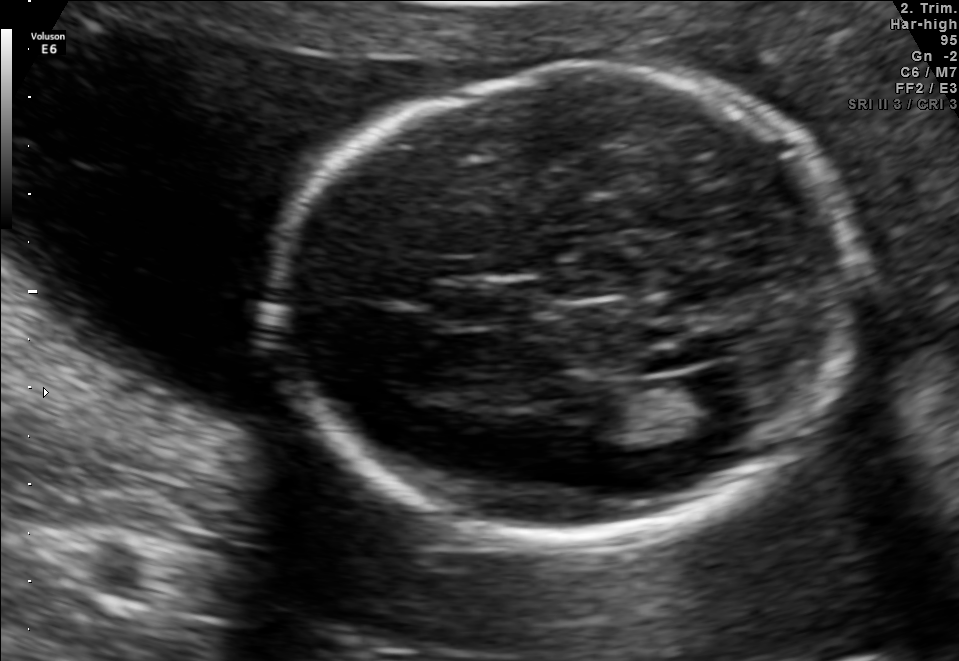
Fetal brain, trans-ventricular plane. Locate the fetal head.

Head: [263,54,870,551]